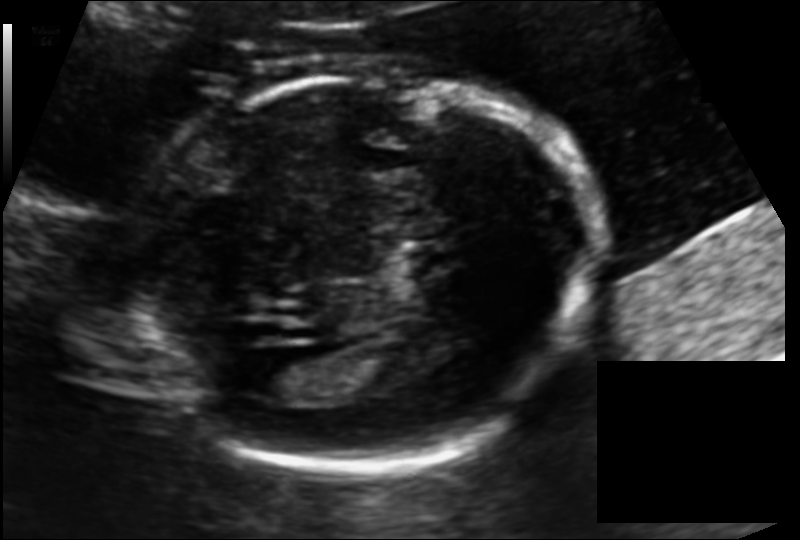
In this fetal head ultrasound, give the bounding box of the fetal head. Image width: 99.9 mm.

[122,74,596,468]